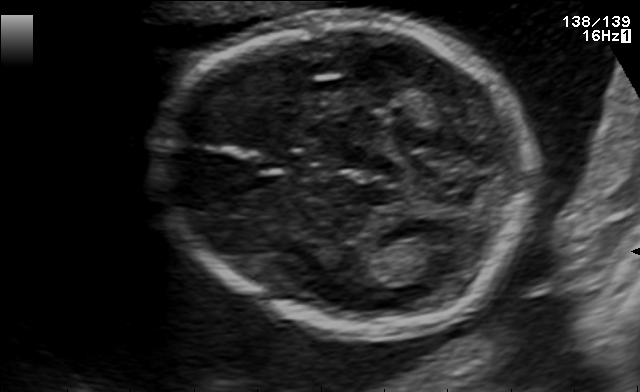
Which standard ultrasound plane is shown: fetal abdomen, fetal brain, fetal femur, fetal thorax, maternal cervix, or other? If it's fetal brain and one of the three standard brain planes (trans-thalamic, trans-cerebellum, trans-ventricular), name which.

Fetal brain (trans-thalamic plane)